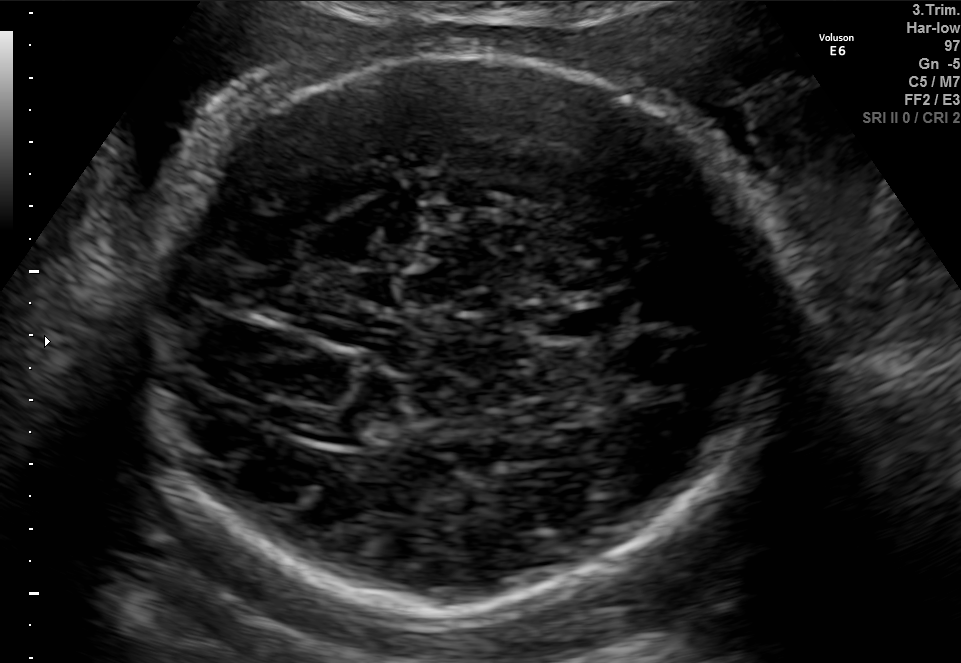
Fetal brain, trans-thalamic plane. Locate the cavum septum pellucidum.

CSP: [544,305,611,342]